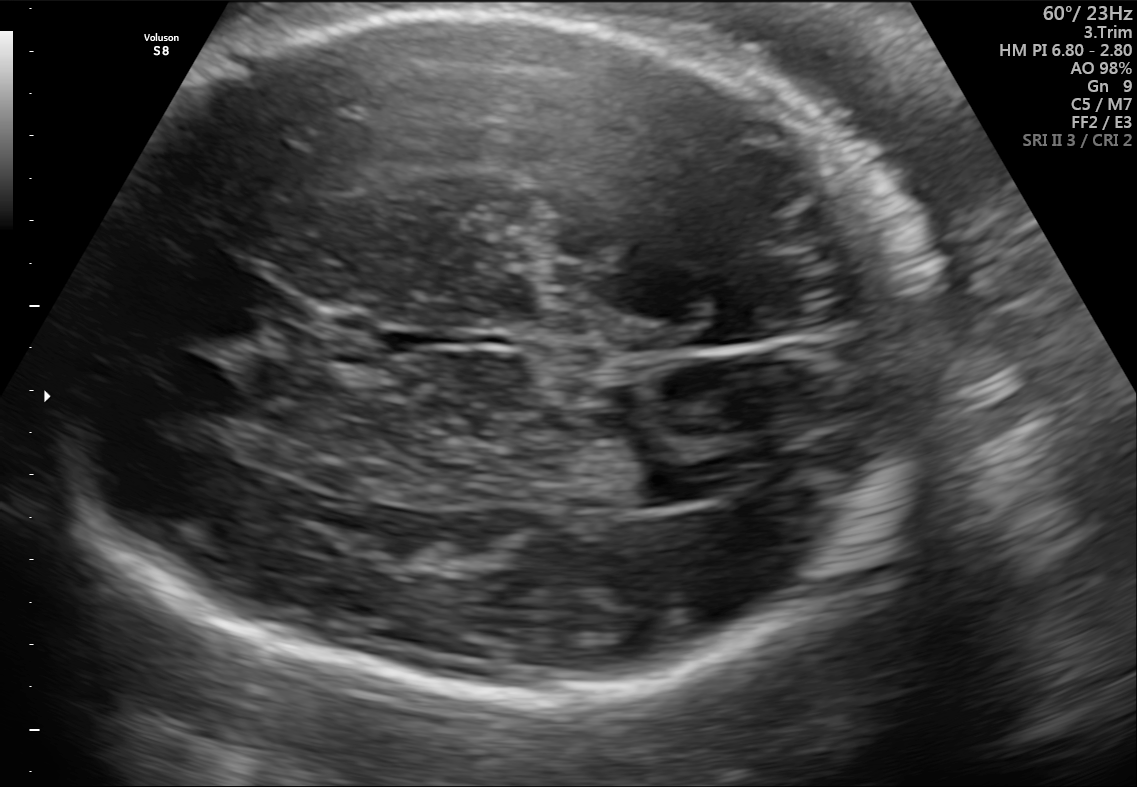
Fetal brain, trans-ventricular plane. Locate the fetal head.

Head: [76,8,928,693]